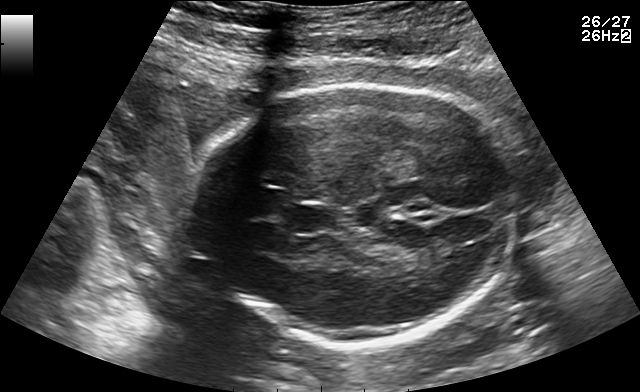
In this fetal brain, trans-thalamic plane, give bounding boxes for the head outline, cavum septum pellucidum (CSP), and lateral ventricle (LV), where visible.

Head: [185,85,519,348]